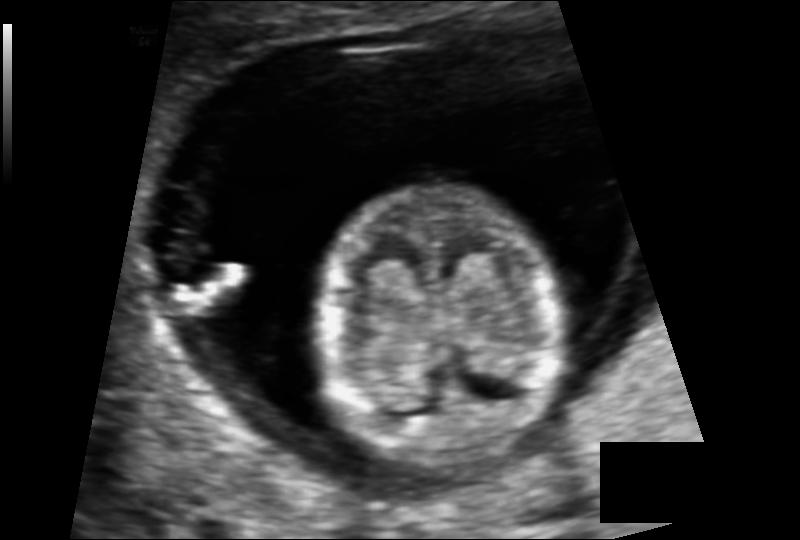
Estimate the fetal head circumference from this 2D ultrasound.

Head circumference: 75.3 mm (image width 71.8 mm).